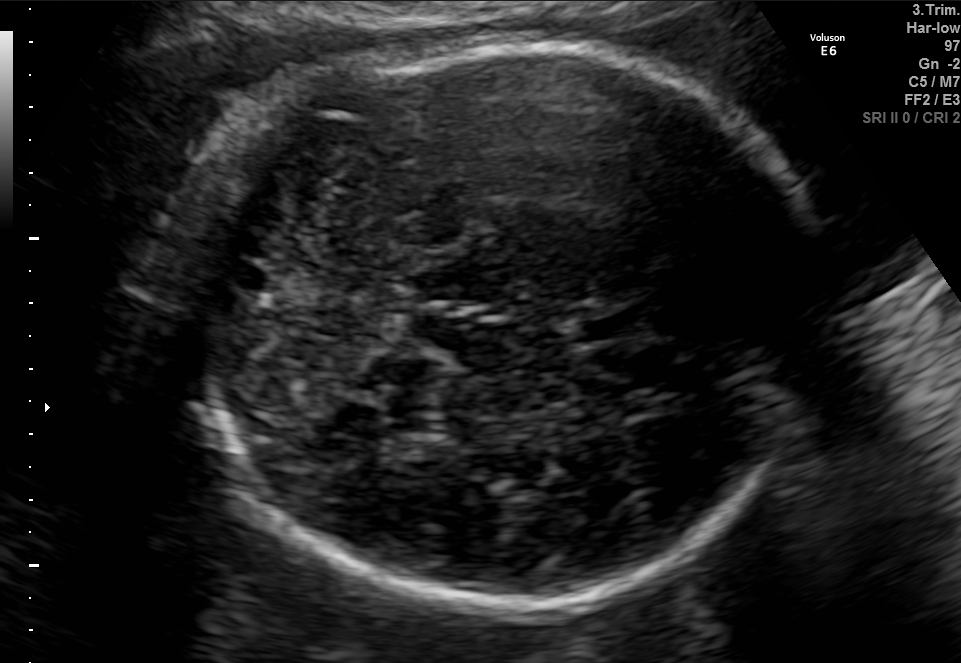
Fetal brain, trans-cerebellum plane. Locate the cavum septum pellucidum.

CSP: [571,309,645,345]